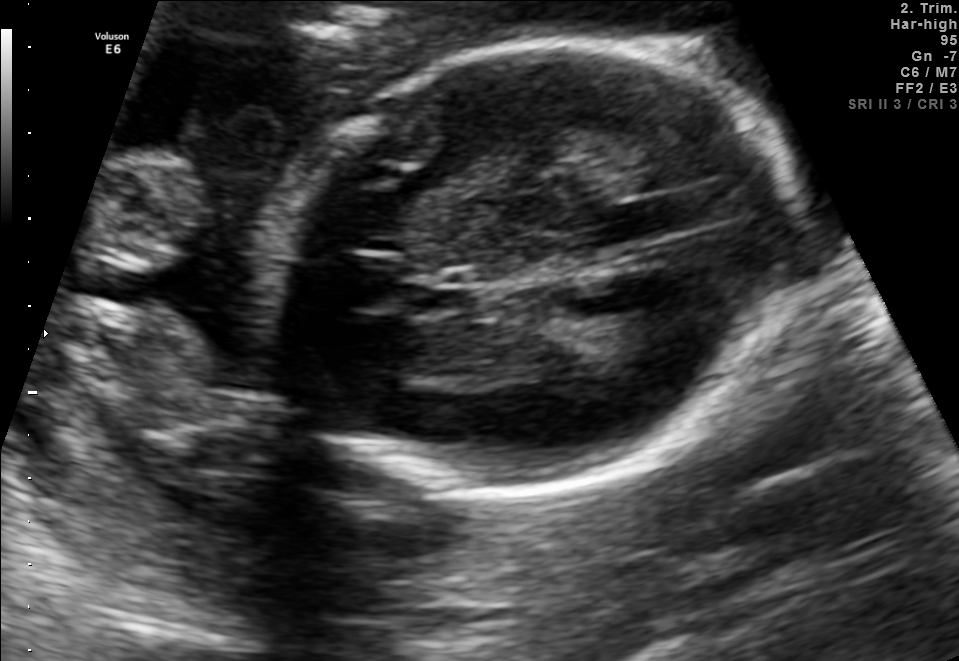
In this fetal brain, trans-thalamic plane, give the bounding box of the fetal head.

[266,41,801,498]